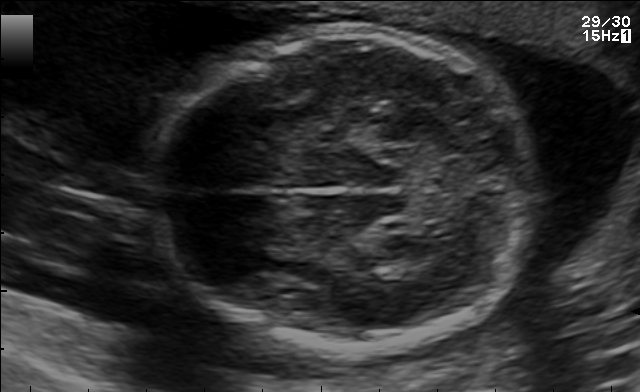
In this fetal brain, trans-thalamic plane, give the bounding box of the fetal head.

[151,31,538,350]